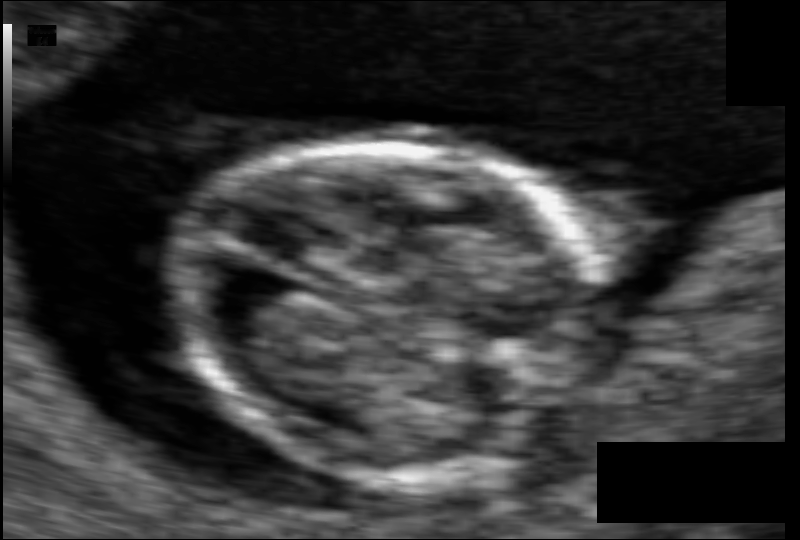
Fetal head ultrasound. Image width: 43.6 mm. Locate the fetal head.

Head: [173,144,606,478]